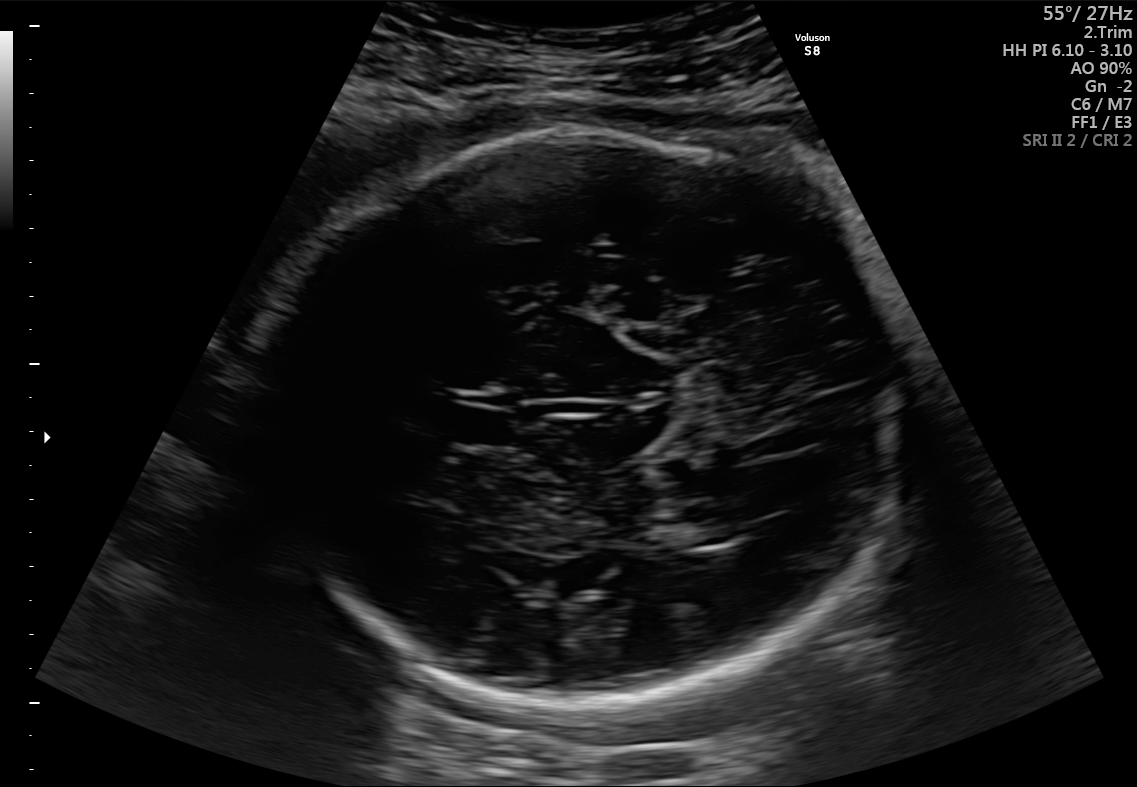
In this fetal brain, trans-thalamic plane, give the bounding box of the lateral ventricle.

[652,510,740,552]